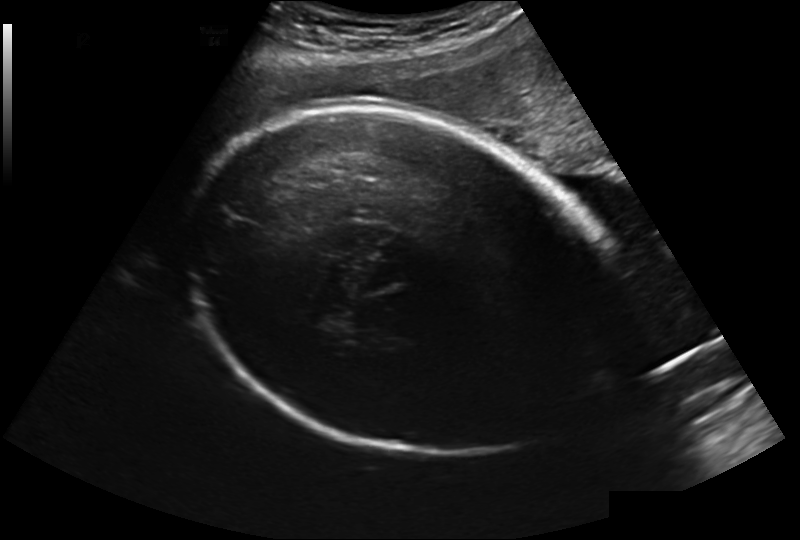
Fetal head ultrasound. Image width: 192.6 mm. Locate the fetal head.

Head: [185,109,611,455]